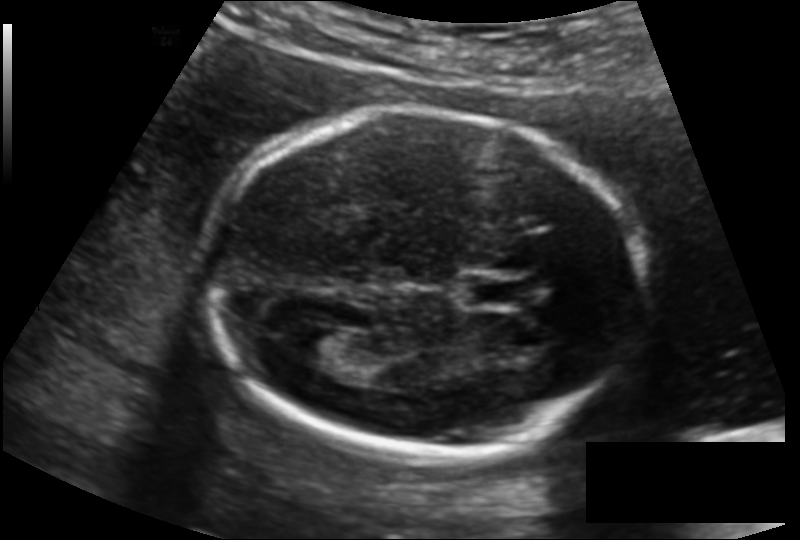
Measure the fetal head circumference shown in this ultrasound image. Image width: 107.6 mm.

Head circumference: 170.8 mm.